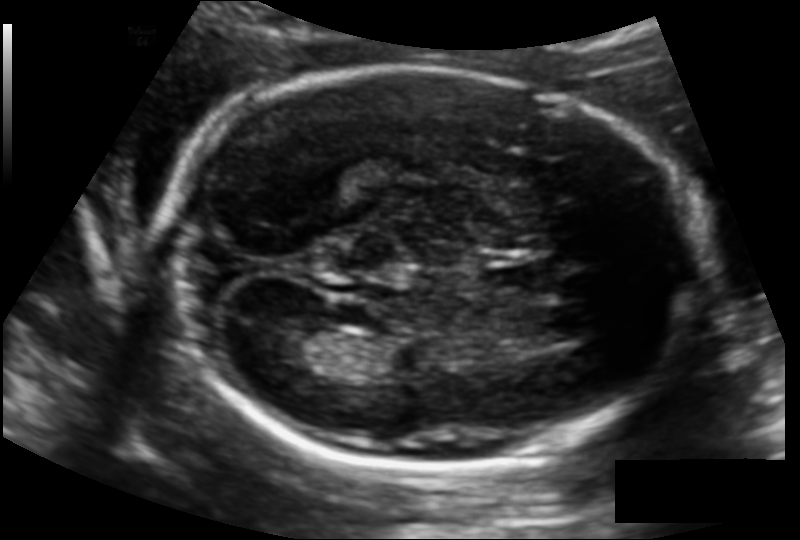
In this fetal head ultrasound, give the bounding box of the fetal head. Image width: 103.6 mm.

[162,69,693,465]